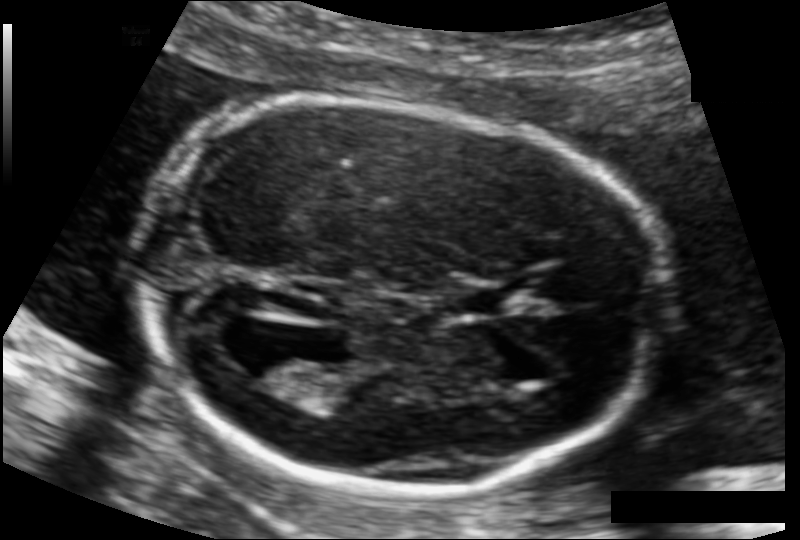
In this fetal head ultrasound, give the bounding box of the fetal head. Image width: 85.7 mm.

[143,98,657,491]